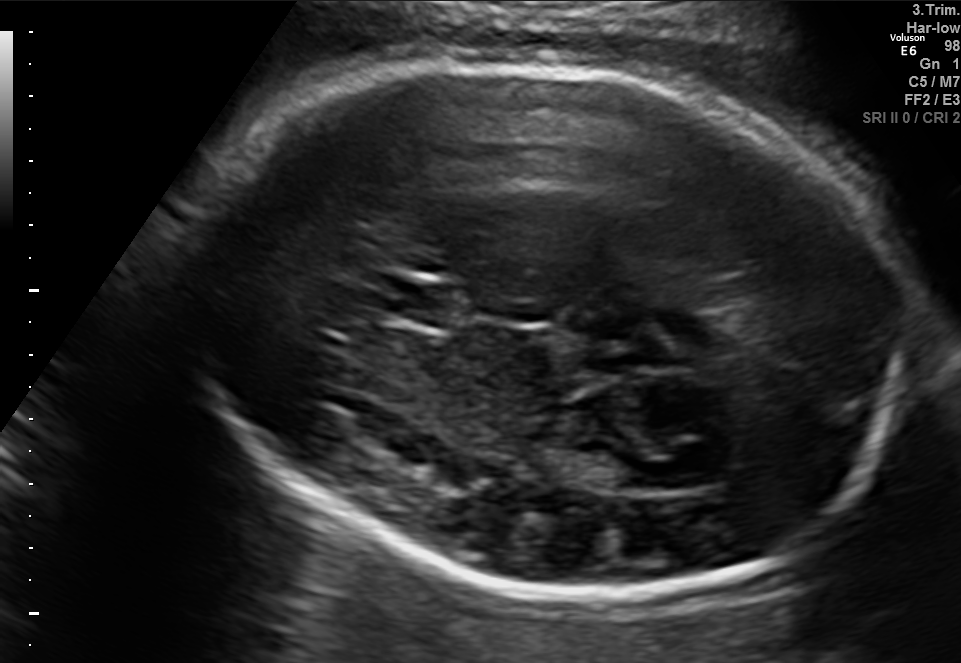
Fetal brain, trans-thalamic plane. Give [x1,y1,x2,y2] bounding boxes for each visible structure among: fetal head, CSP, LV.

Head: [178,62,927,593]
CSP: [377,277,473,331]
Lateral ventricle: [562,449,652,491]